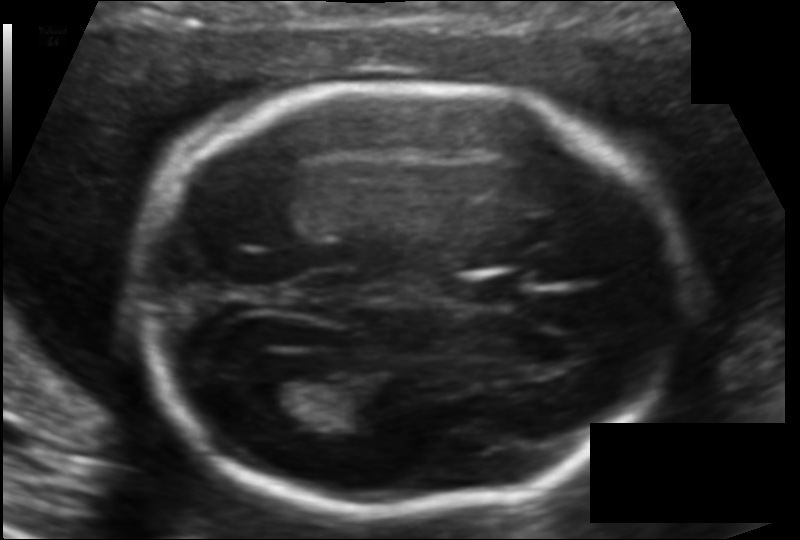
Fetal head ultrasound. Image width: 94.1 mm. Locate the cavum septum pellucidum.

CSP: [464,268,535,311]